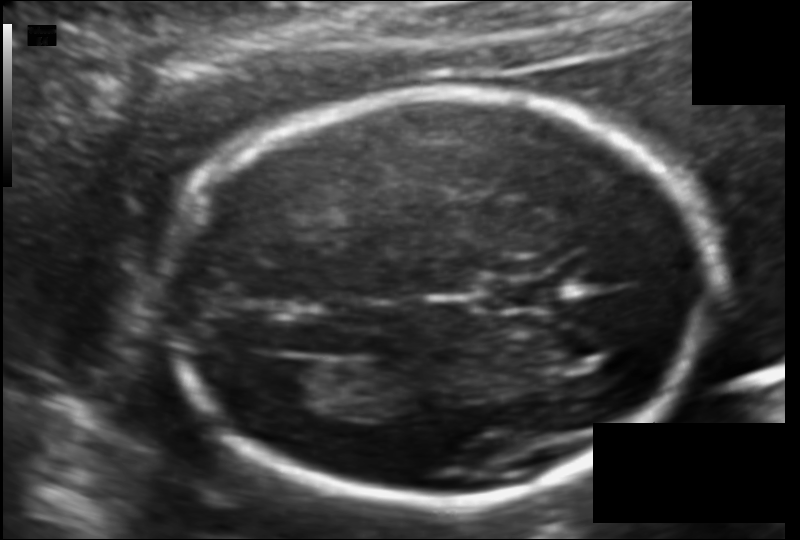
In this fetal head ultrasound, give bounding boxes for the head outline, cavum septum pellucidum (CSP), and lateral ventricle (LV), where visible. Image width: 88.5 mm.

Head: [168,91,712,501]
CSP: [482,278,553,310]
Lateral ventricle: [248,354,335,406]